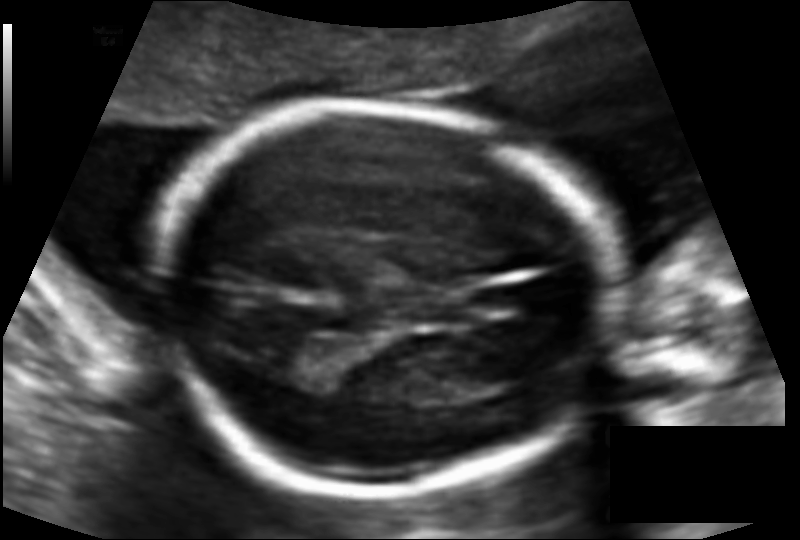
Fetal head ultrasound. Image width: 87.7 mm. Locate the cavum septum pellucidum.

CSP: [412,297,467,324]